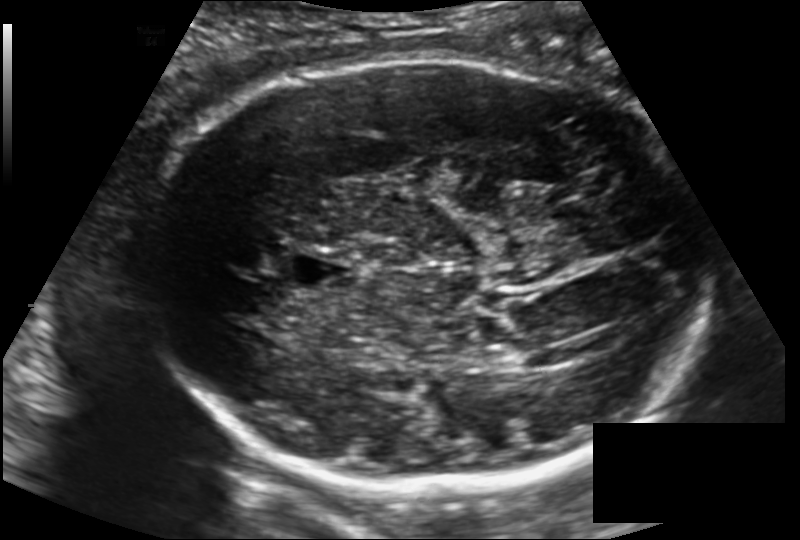
Fetal head ultrasound. Image width: 136.5 mm. Where is the cavum septum pellucidum?

CSP bounding box: [284,249,360,296]